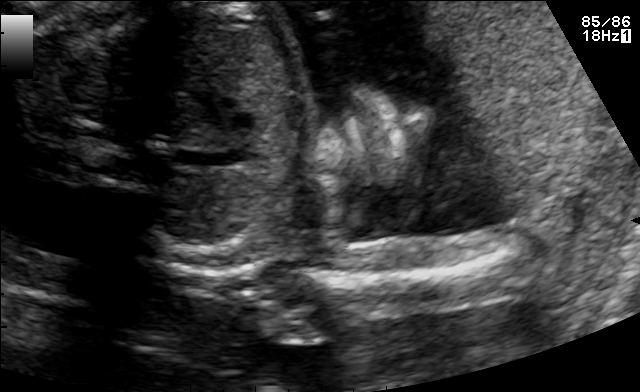
Which standard ultrasound plane is shown: fetal abdomen, fetal brain, fetal femur, fetal thorax, maternal cervix, or other? If it's fetal brain and one of the three standard brain planes (trans-thalamic, trans-cerebellum, trans-ventricular), name which.

Other